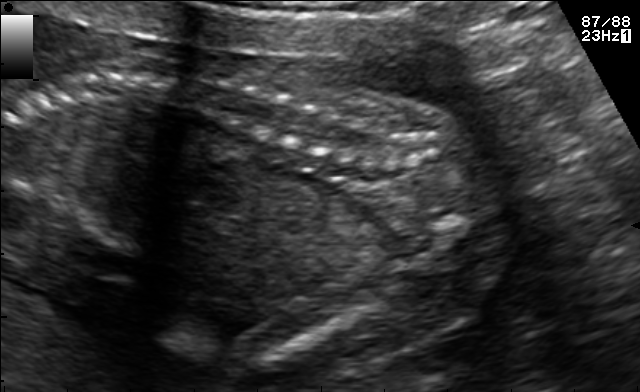
Classify this ultrasound image as one of these — fetal abdomen, fetal brain, fetal femur, fetal thorax, maternal cervix, or other. If it's fetal brain and one of the three standard brain planes (trans-thalamic, trans-cerebellum, trans-ventricular), name which.

Other